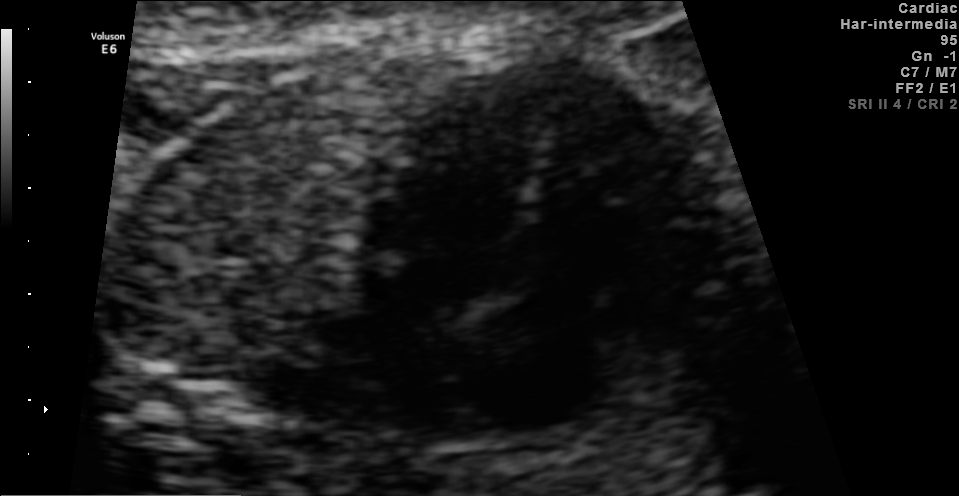
Which standard ultrasound plane is shown: fetal abdomen, fetal brain, fetal femur, fetal thorax, maternal cervix, or other? If it's fetal brain and one of the three standard brain planes (trans-thalamic, trans-cerebellum, trans-ventricular), name which.

Fetal thorax